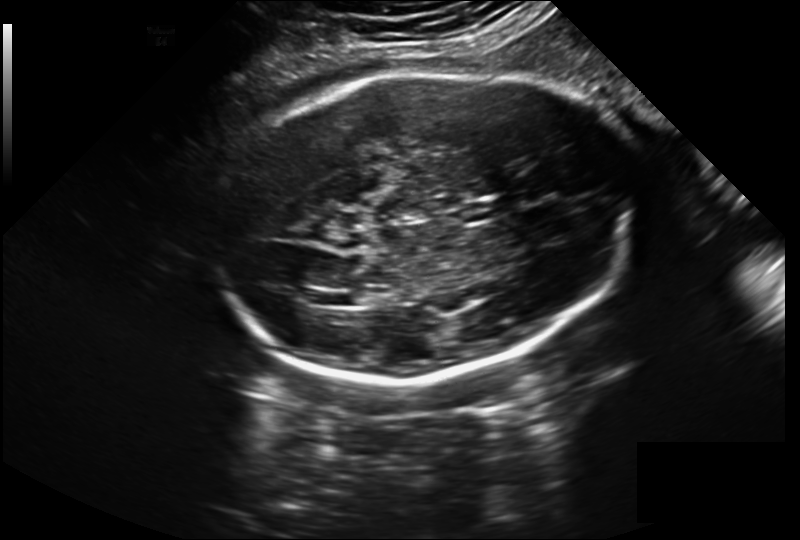
From this fetal ultrasound, estimate the head circumference (image width 194.5 mm).

Head circumference: 289.2 mm.